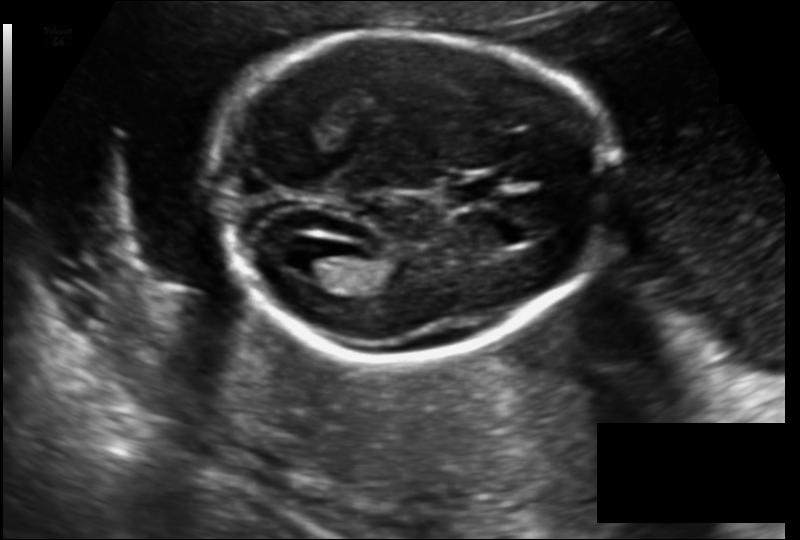
Fetal head ultrasound. Image width: 113.3 mm. Locate the cavum septum pellucidum.

CSP: [445,175,496,208]